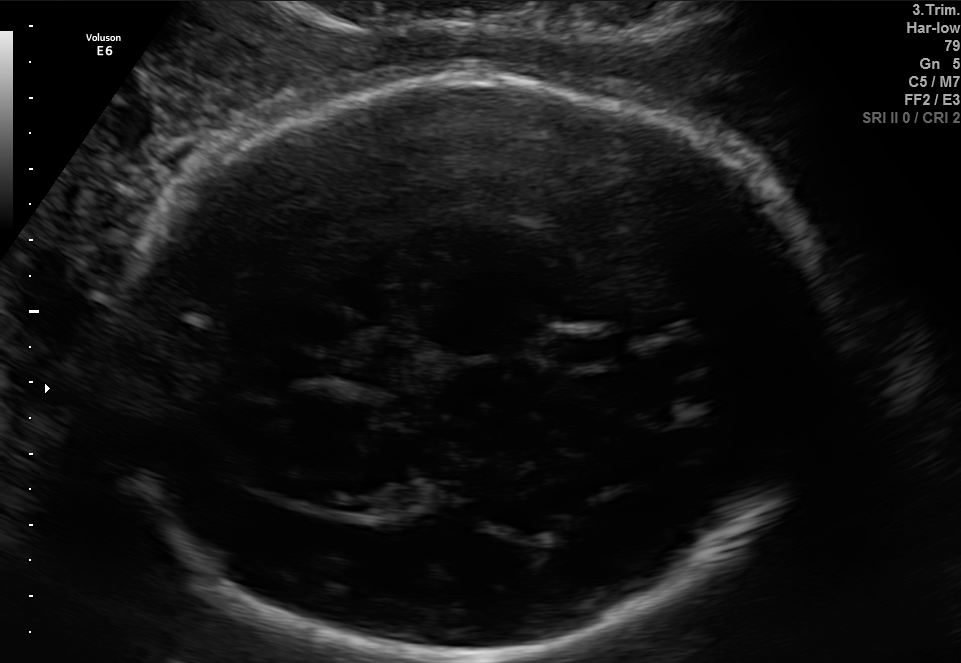
Fetal brain, trans-thalamic plane. Give [x1,y1,x2,y2] bounding boxes for each visible structure among: fetal head, CSP, LV.

Head: [99,69,838,660]
CSP: [552,336,615,360]